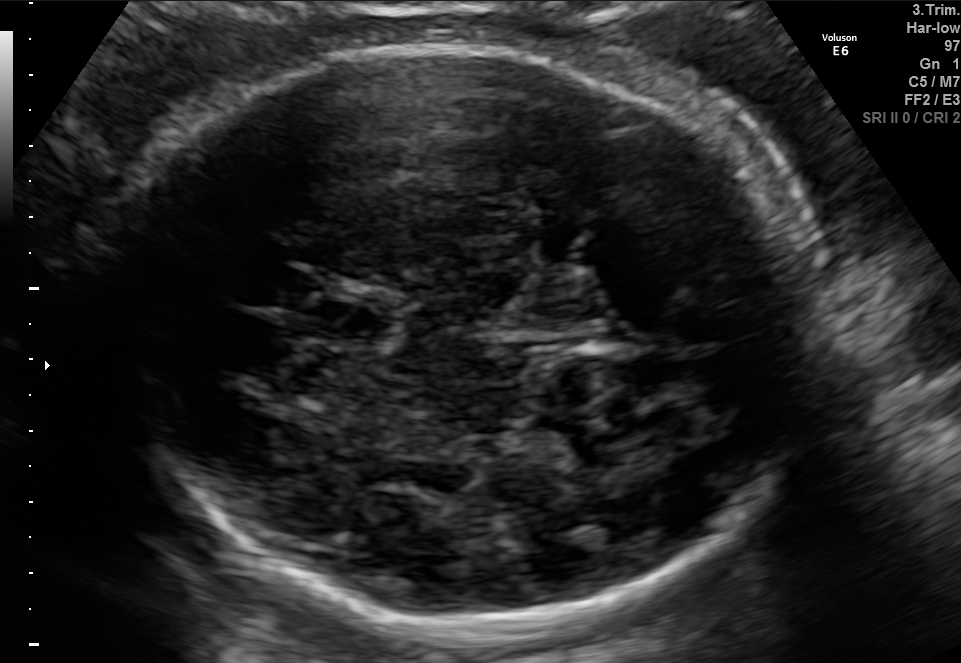
In this fetal brain, trans-thalamic plane, give the bounding box of the cavum septum pellucidum.

[323,300,390,347]